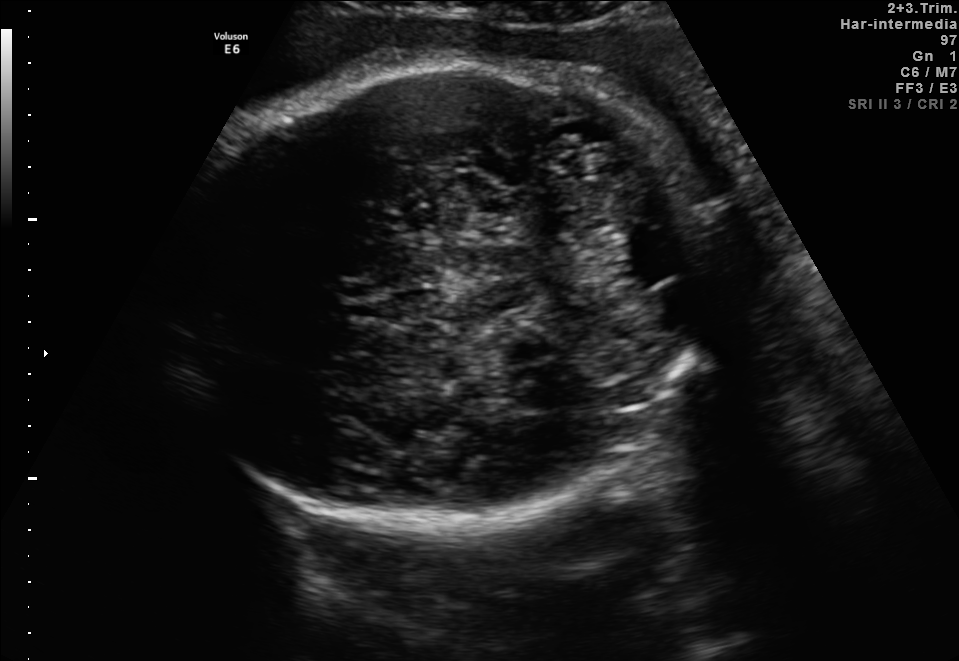
Fetal brain, trans-cerebellum plane. Where is the fetal head?

Head bounding box: [164,58,715,517]